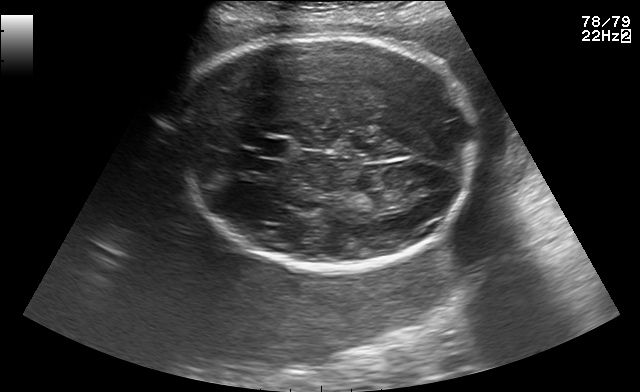
Fetal brain, trans-thalamic plane. Where is the cavum septum pellucidum?

CSP bounding box: [253,136,291,160]